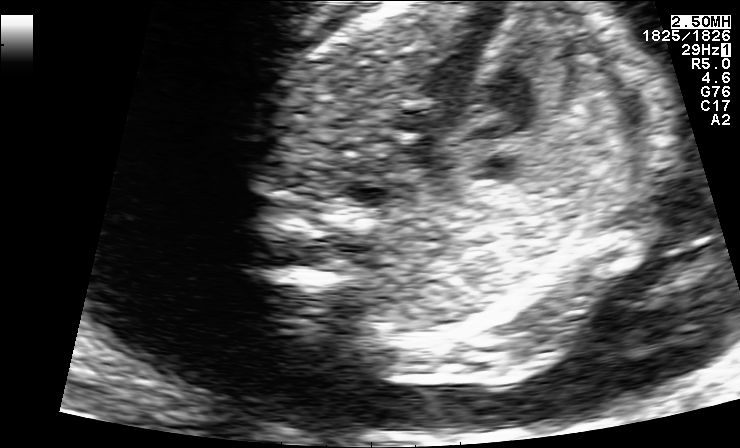
This is a 2D ultrasound frame. Does it show fetal abdomen, fetal brain, fetal femur, fetal thorax, maternal cervix, or other? If it's fetal brain and one of the three standard brain planes (trans-thalamic, trans-cerebellum, trans-ventricular), name which.

Fetal abdomen